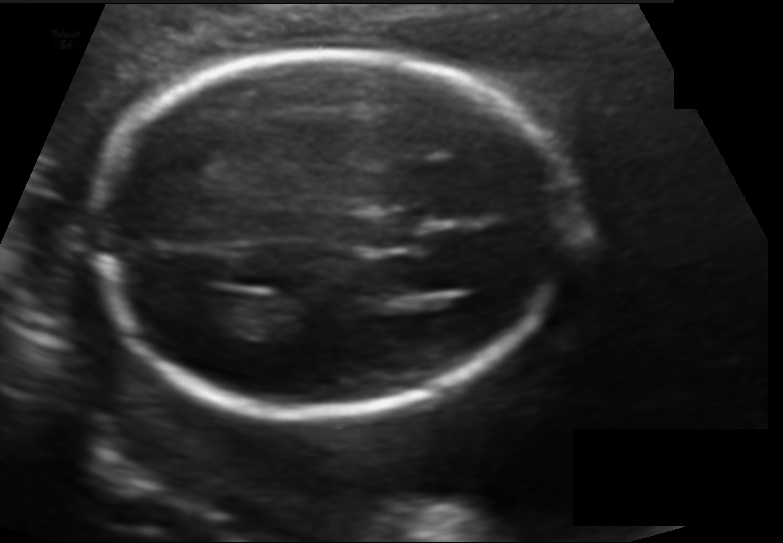
Estimate the fetal head circumference from this 2D ultrasound. Image width: 100.2 mm.

Head circumference: 174.2 mm.